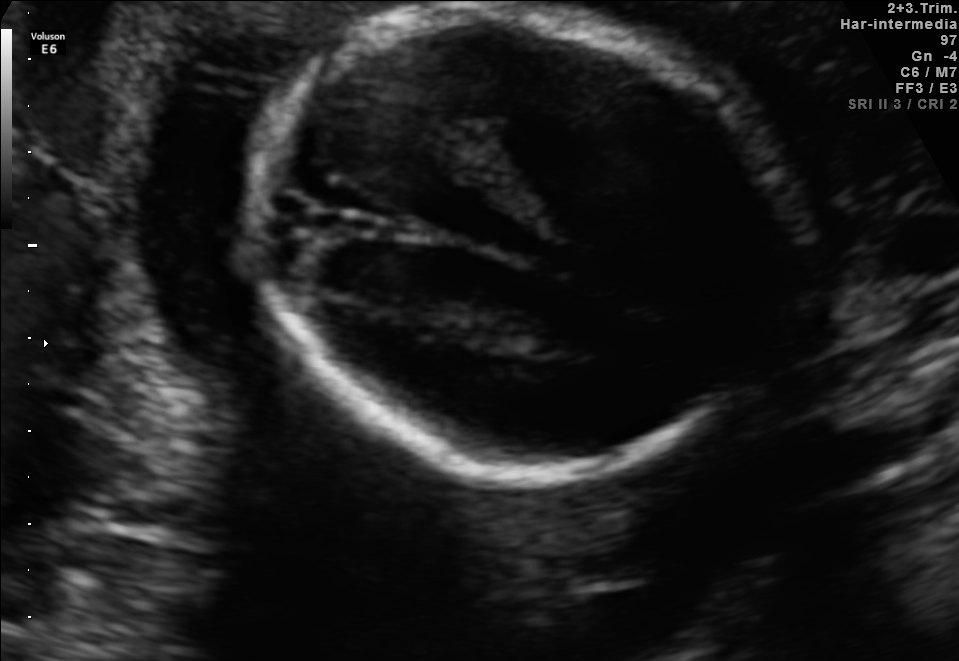
In this fetal brain, trans-thalamic plane, give bounding boxes for the head outline, cavum septum pellucidum (CSP), and lateral ventricle (LV), where visible.

Head: [253,11,804,474]